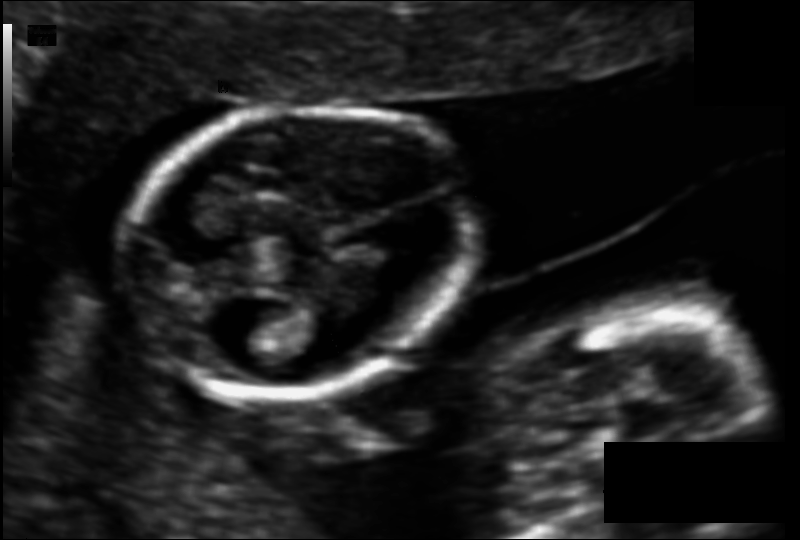
Fetal head ultrasound. Image width: 76.3 mm. Locate the fetal head.

Head: [123,105,474,395]